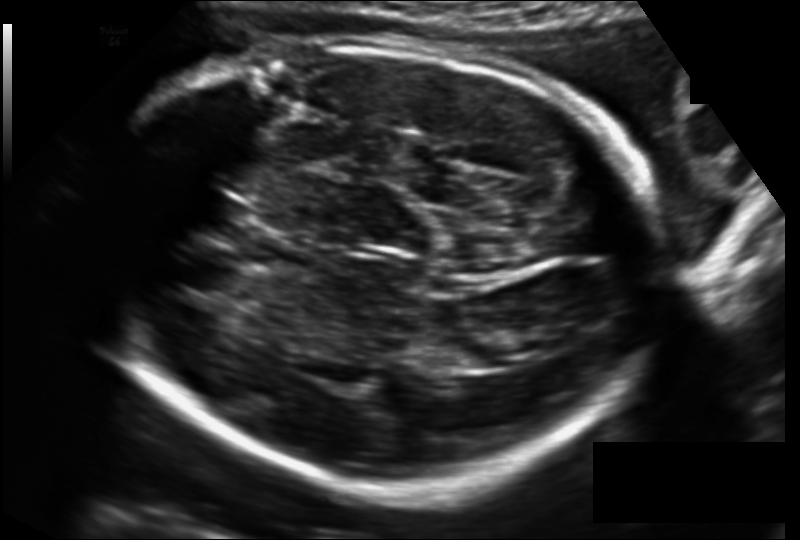
Fetal head ultrasound. Image width: 133.8 mm. Locate the fetal head.

Head: [98,40,660,489]